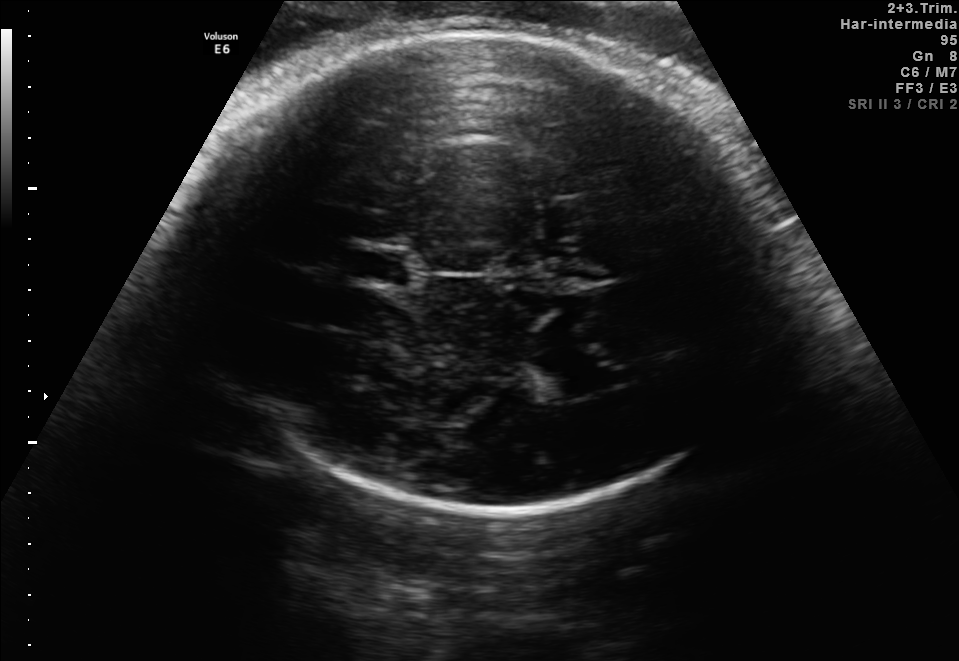
In this fetal brain, trans-thalamic plane, give the bounding box of the cavum septum pellucidum.

[353,246,411,288]